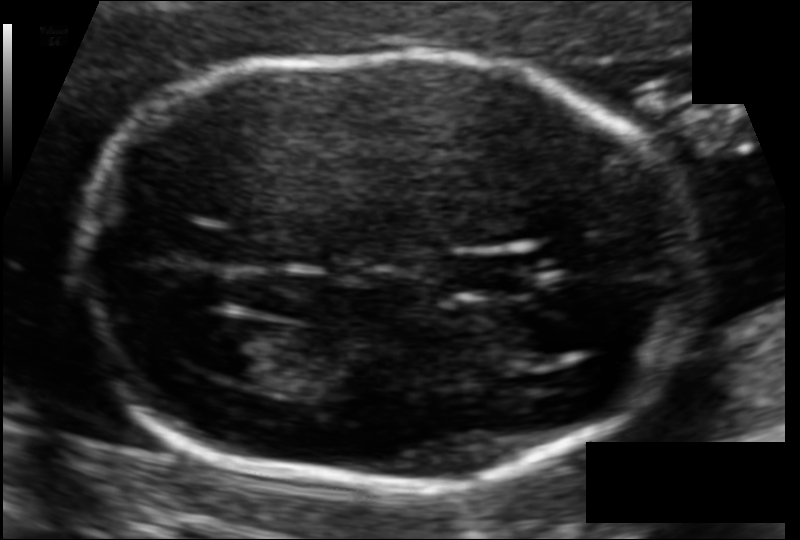
Estimate the fetal head circumference from this 2D ultrasound. Image width: 73.9 mm.

Head circumference: 159.9 mm.